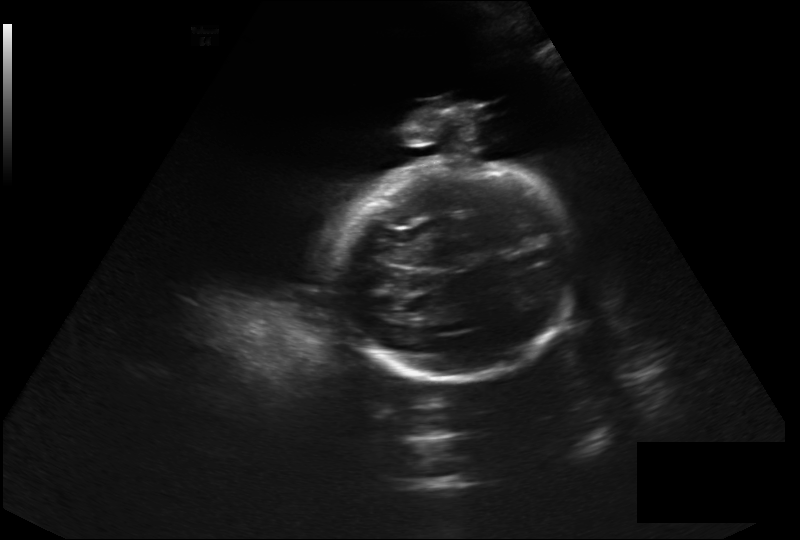
From this fetal ultrasound, estimate the head circumference (image width 261.1 mm).

Head circumference: 245.3 mm.